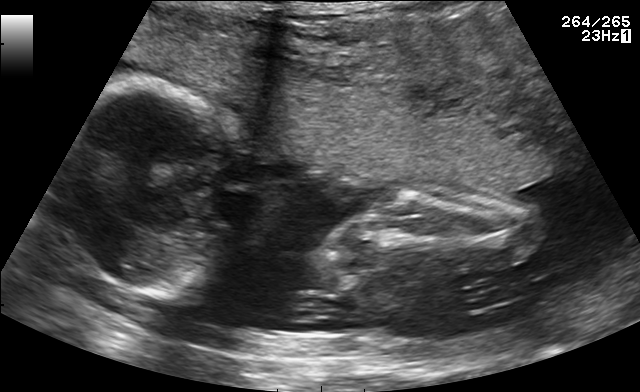
Identify the standard plane in this ultrasound image: fetal abdomen, fetal brain, fetal femur, fetal thorax, maternal cervix, or other. If it's fetal brain and one of the three standard brain planes (trans-thalamic, trans-cerebellum, trans-ventricular), name which.

Other